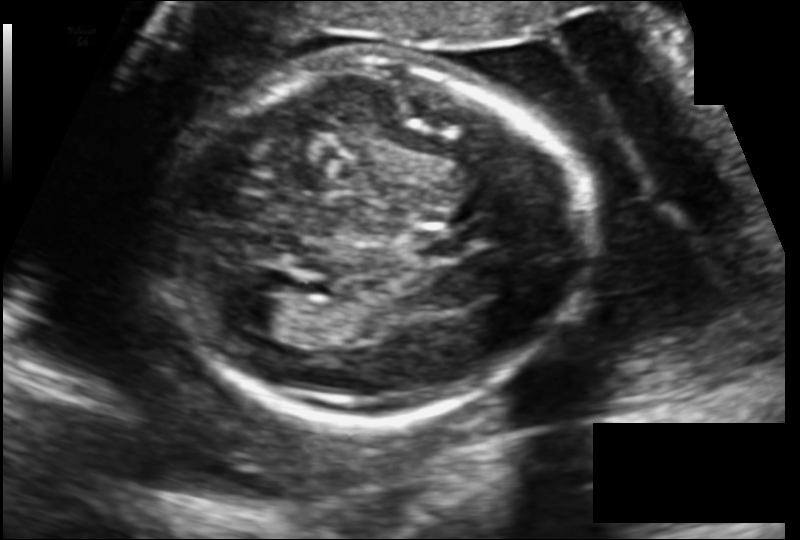
In this fetal head ultrasound, give bounding boxes for the head outline, cavum septum pellucidum (CSP), and lateral ventricle (LV), where visible. Image width: 110.0 mm.

Head: [167,60,581,423]
Lateral ventricle: [224,291,290,335]